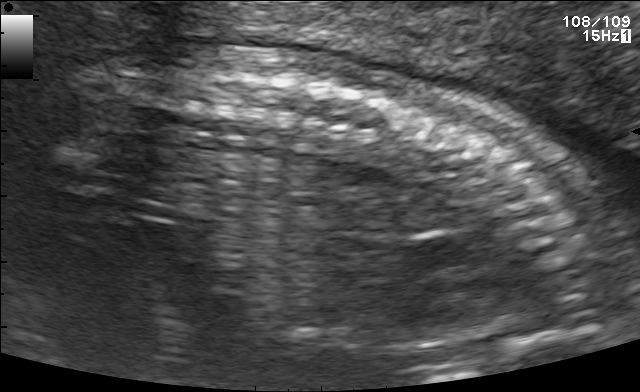
Identify the standard plane in this ultrasound image: fetal abdomen, fetal brain, fetal femur, fetal thorax, maternal cervix, or other. If it's fetal brain and one of the three standard brain planes (trans-thalamic, trans-cerebellum, trans-ventricular), name which.

Other